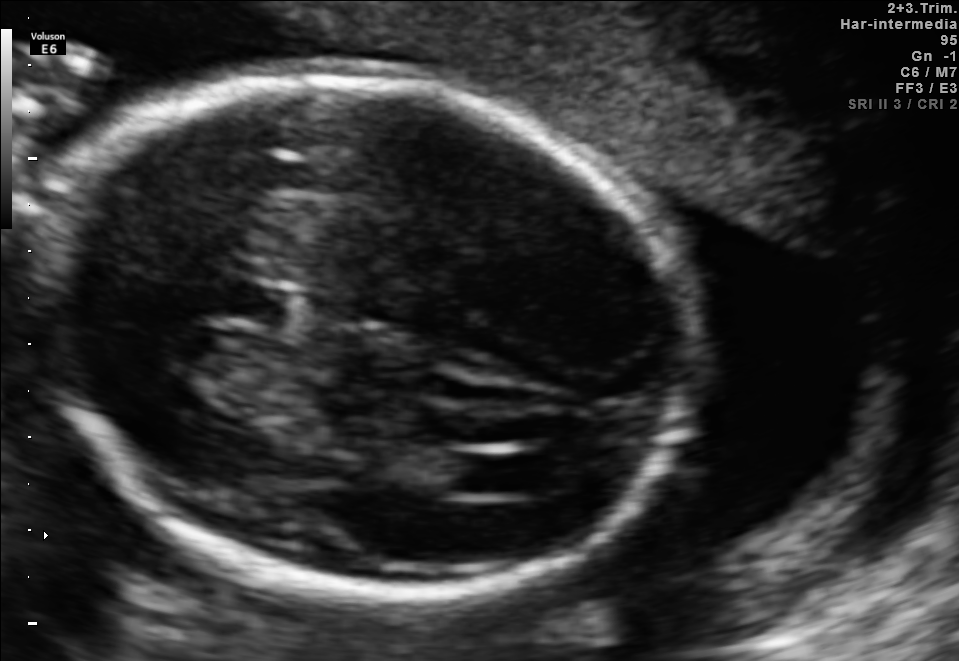
In this fetal brain, trans-ventricular plane, give bounding boxes for the head outline, cavum septum pellucidum (CSP), and lateral ventricle (LV), where visible.

Head: [29,62,704,607]
CSP: [212,278,289,329]
Lateral ventricle: [451,455,514,493]